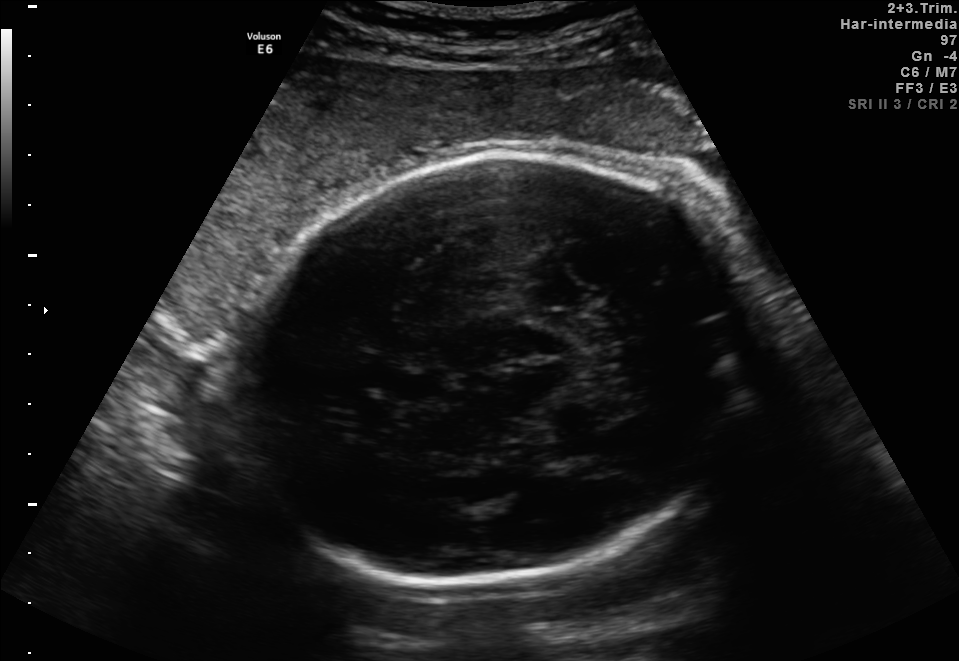
Fetal brain, trans-thalamic plane. Give [x1,y1,x2,y2] bounding boxes for each visible structure among: fetal head, CSP, LV.

Head: [227,151,756,584]